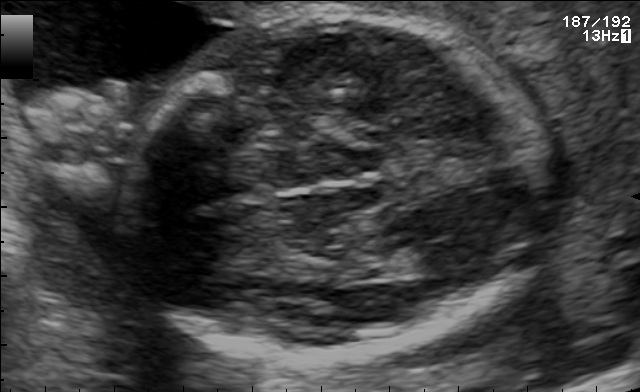
In this fetal brain, trans-thalamic plane, give the bounding box of the fetal head.

[114,14,550,358]